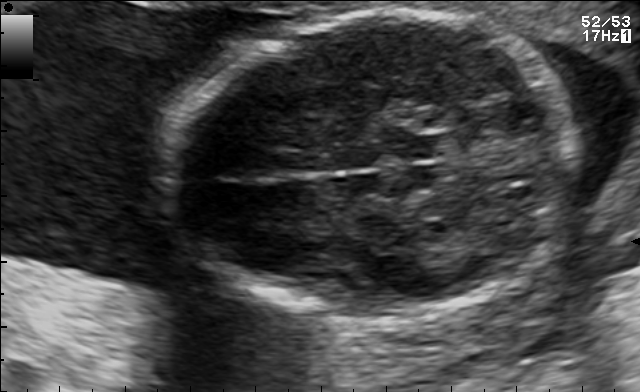
Fetal brain, trans-thalamic plane. Locate the fetal head.

Head: [166,11,578,321]